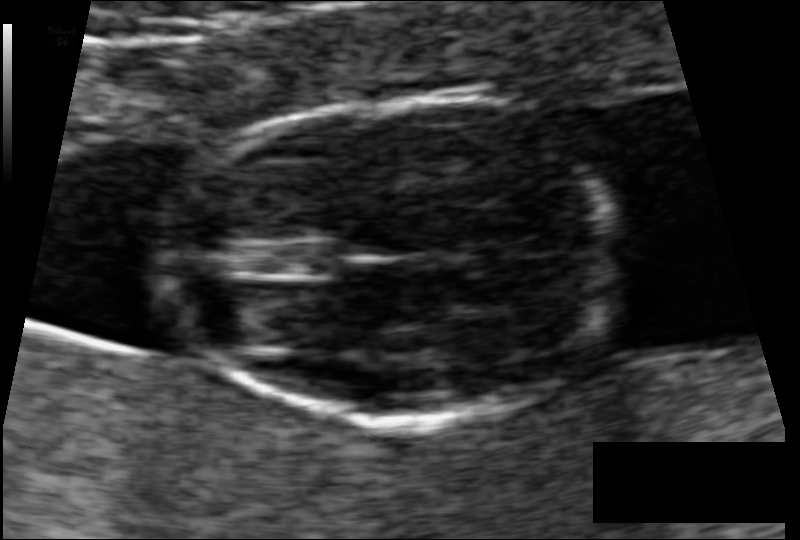
In this fetal head ultrasound, give bounding boxes for the head outline, cavum septum pellucidum (CSP), and lateral ventricle (LV), where visible. Image width: 49.5 mm.

Head: [171,99,616,422]